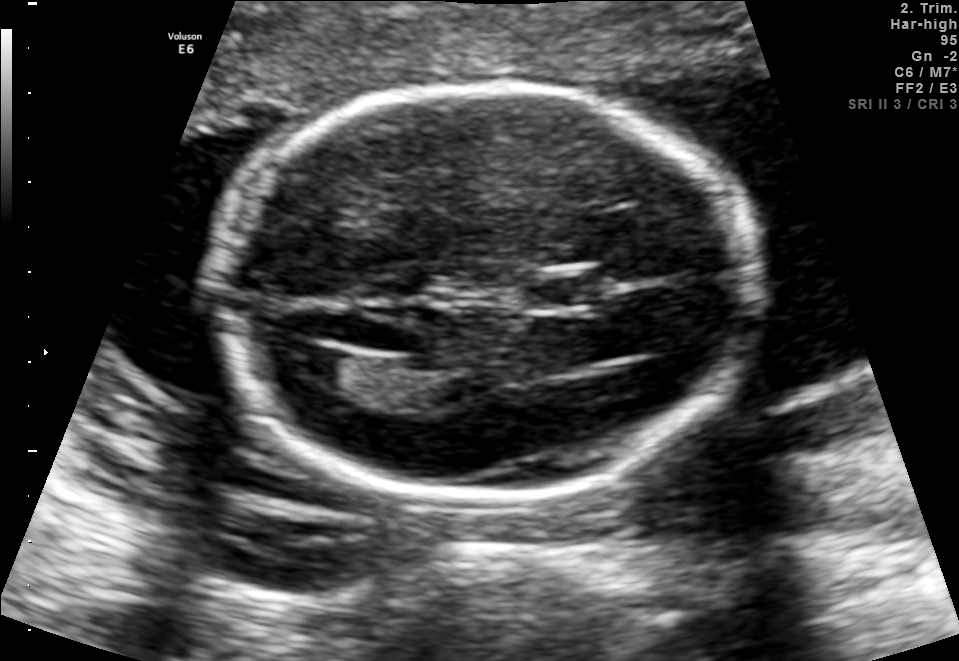
Fetal brain, trans-ventricular plane. Locate the lateral ventricle.

Lateral ventricle: [276,341,358,391]